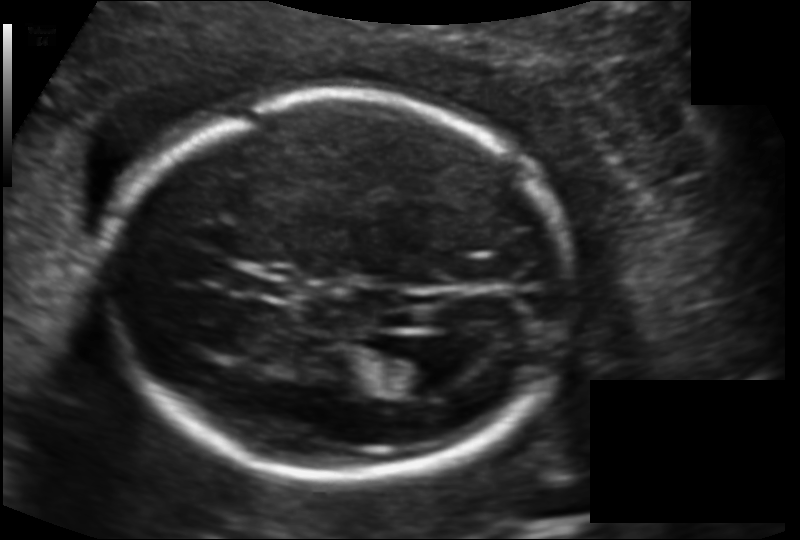
Fetal head ultrasound. Image width: 107.3 mm. Locate the lateral ventricle.

Lateral ventricle: [382,356,443,395]